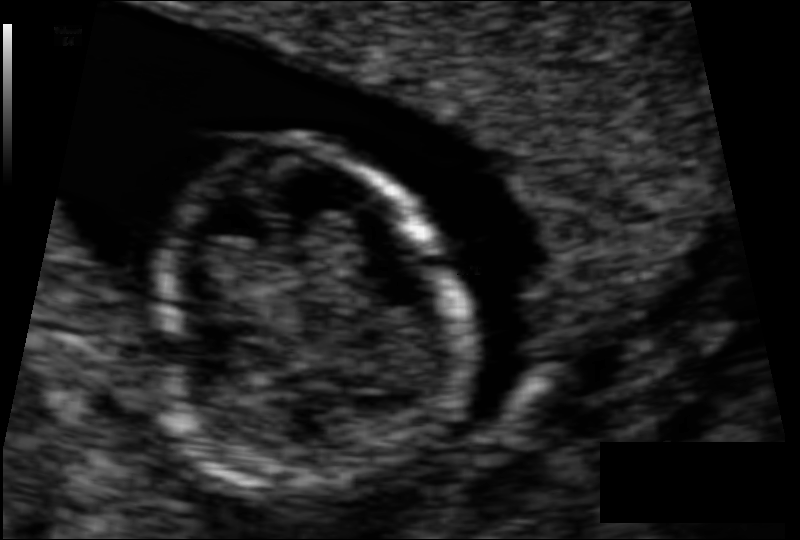
Fetal head ultrasound. Image width: 49.5 mm. Give [x1,y1,x2,y2] bounding boxes for each visible structure among: fetal head, CSP, LV.

Head: [147,138,458,485]